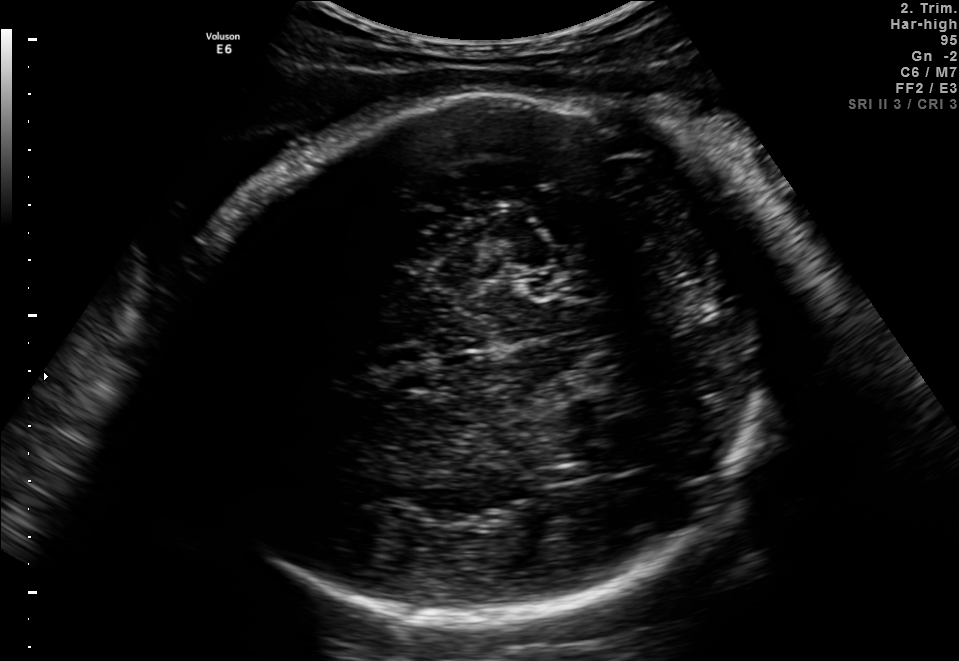
Fetal brain, trans-thalamic plane. Give [x1,y1,x2,y2] bounding boxes for each visible structure among: fetal head, CSP, LV.

Head: [172,82,797,625]